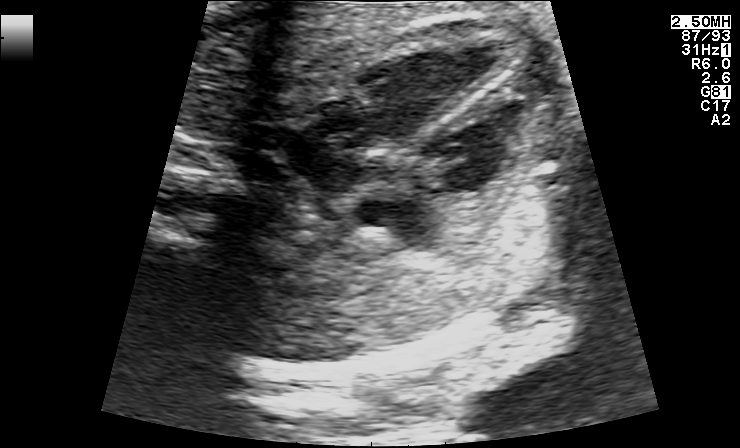
Which standard ultrasound plane is shown: fetal abdomen, fetal brain, fetal femur, fetal thorax, maternal cervix, or other? If it's fetal brain and one of the three standard brain planes (trans-thalamic, trans-cerebellum, trans-ventricular), name which.

Fetal thorax